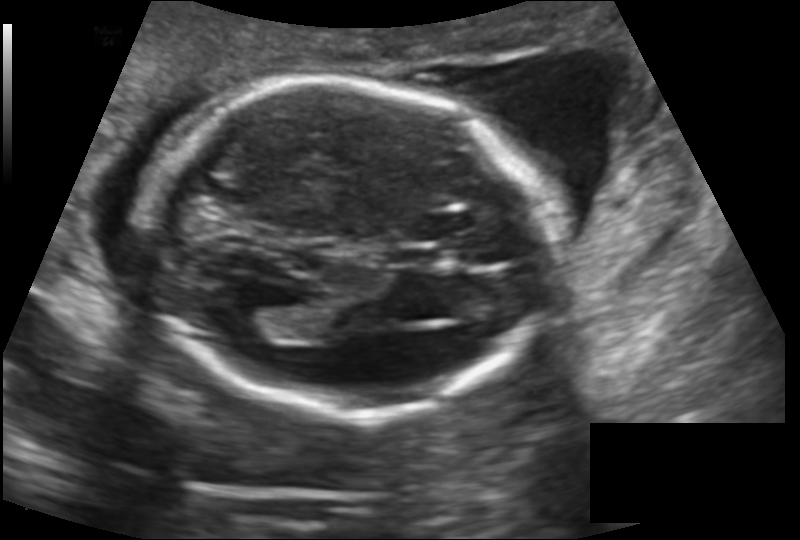
Fetal head ultrasound. Image width: 116.4 mm. Locate the fetal head.

Head: [141,79,549,413]